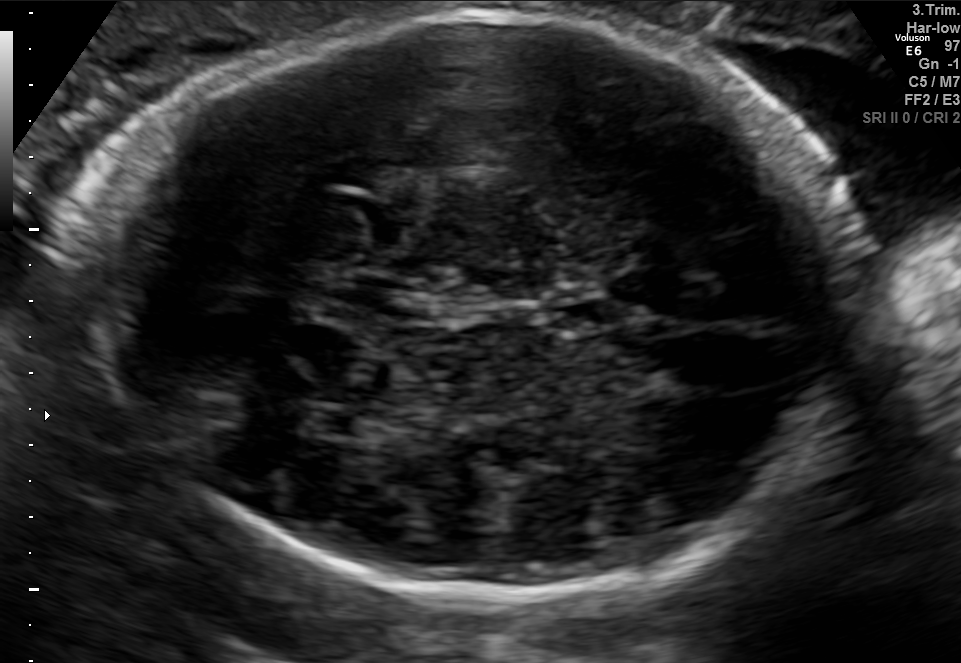
In this fetal brain, trans-thalamic plane, give bounding boxes for the head outline, cavum septum pellucidum (CSP), and lateral ventricle (LV), where visible.

Head: [76,14,853,593]
CSP: [546,291,633,336]
Lateral ventricle: [298,401,381,441]